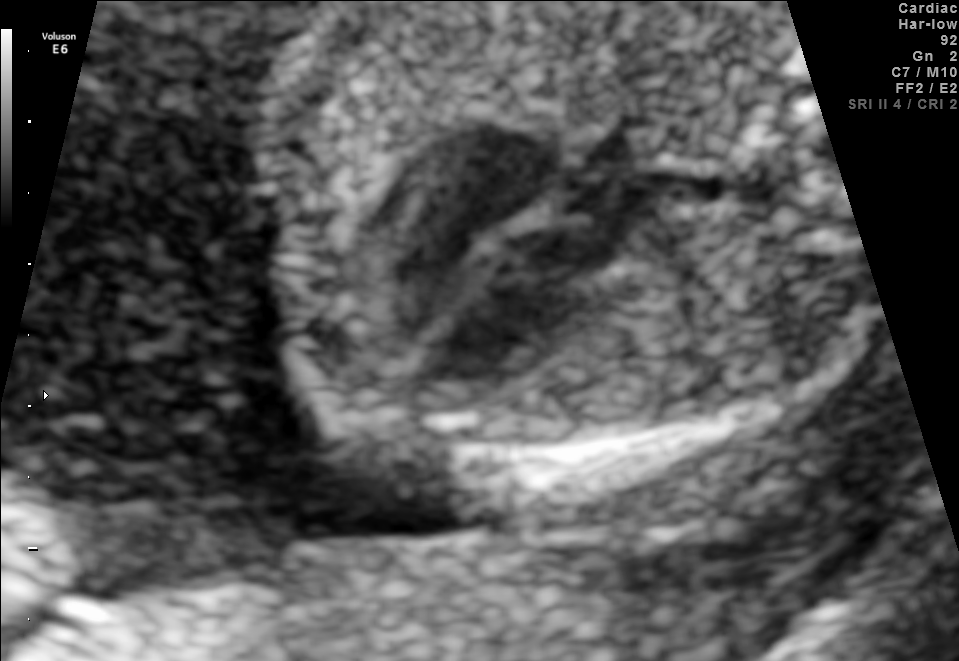
This is a 2D ultrasound frame. Does it show fetal abdomen, fetal brain, fetal femur, fetal thorax, maternal cervix, or other? If it's fetal brain and one of the three standard brain planes (trans-thalamic, trans-cerebellum, trans-ventricular), name which.

Fetal thorax